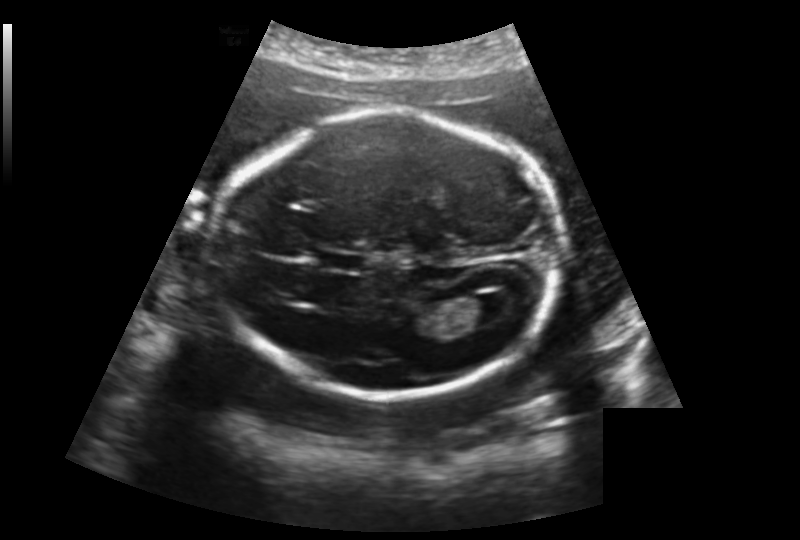
Fetal head ultrasound. Image width: 150.3 mm. Locate the lateral ventricle.

Lateral ventricle: [462,289,520,330]